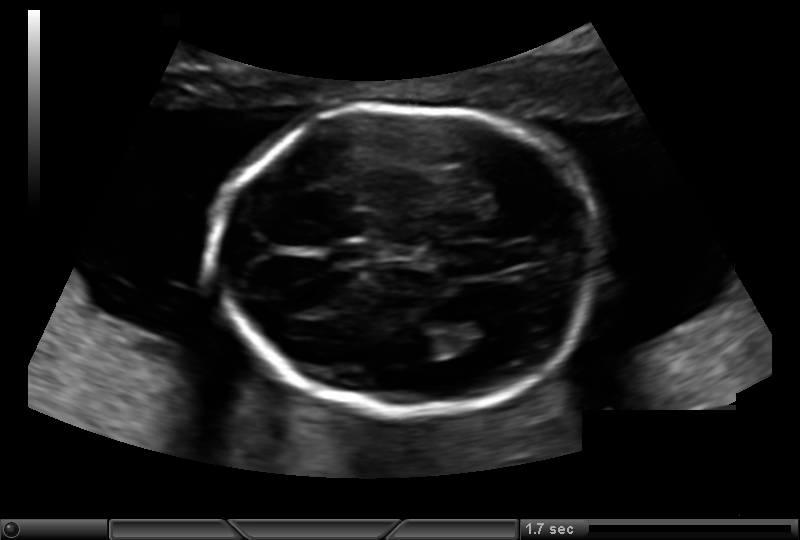
Fetal head ultrasound. Image width: 107.7 mm. Where is the fetal head?

Head bounding box: [215,106,596,413]